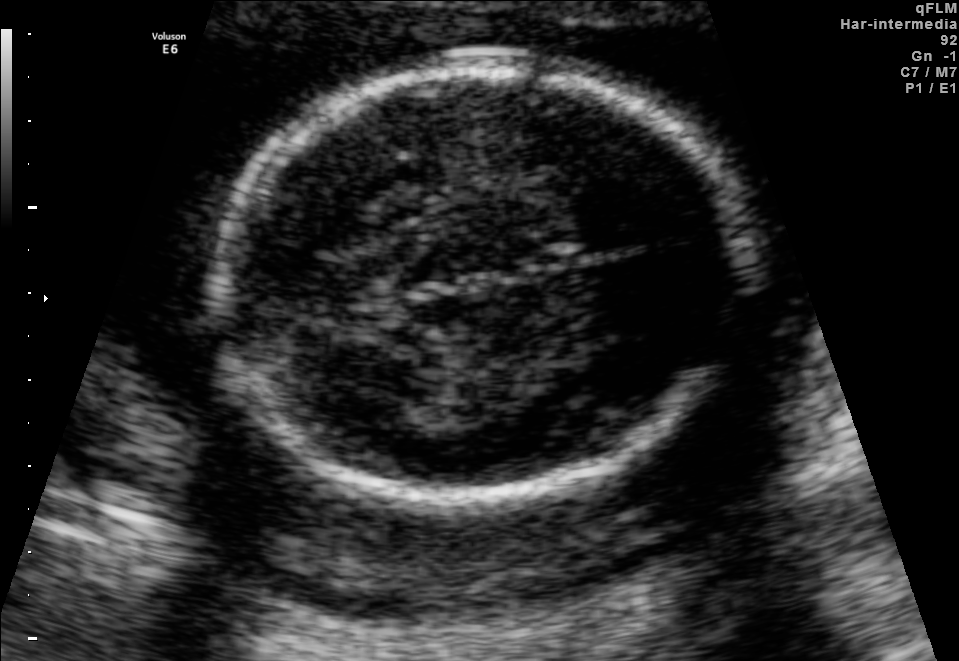
Fetal brain, trans-thalamic plane. Where is the fetal head?

Head bounding box: [216,71,751,494]